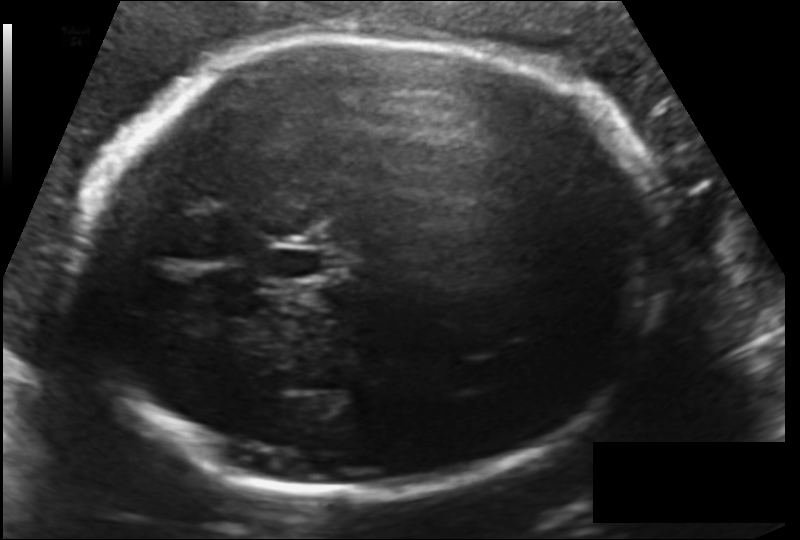
From this fetal ultrasound, estimate the head circumference (image width 122.1 mm).

Head circumference: 255.8 mm.